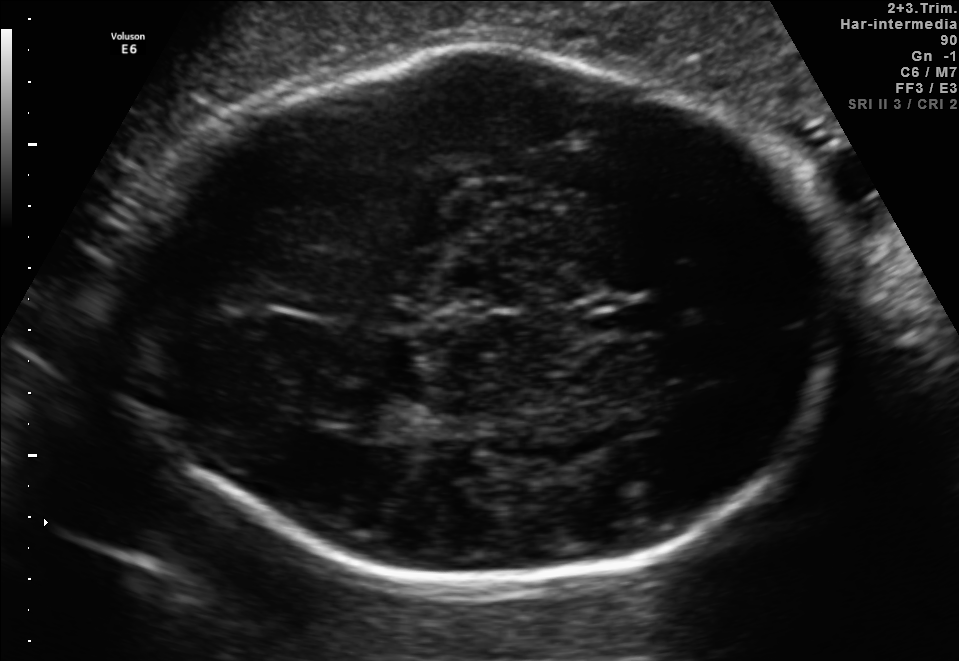
This is a 2D ultrasound frame. Does it show fetal abdomen, fetal brain, fetal femur, fetal thorax, maternal cervix, or other? If it's fetal brain and one of the three standard brain planes (trans-thalamic, trans-cerebellum, trans-ventricular), name which.

Fetal brain (trans-thalamic plane)